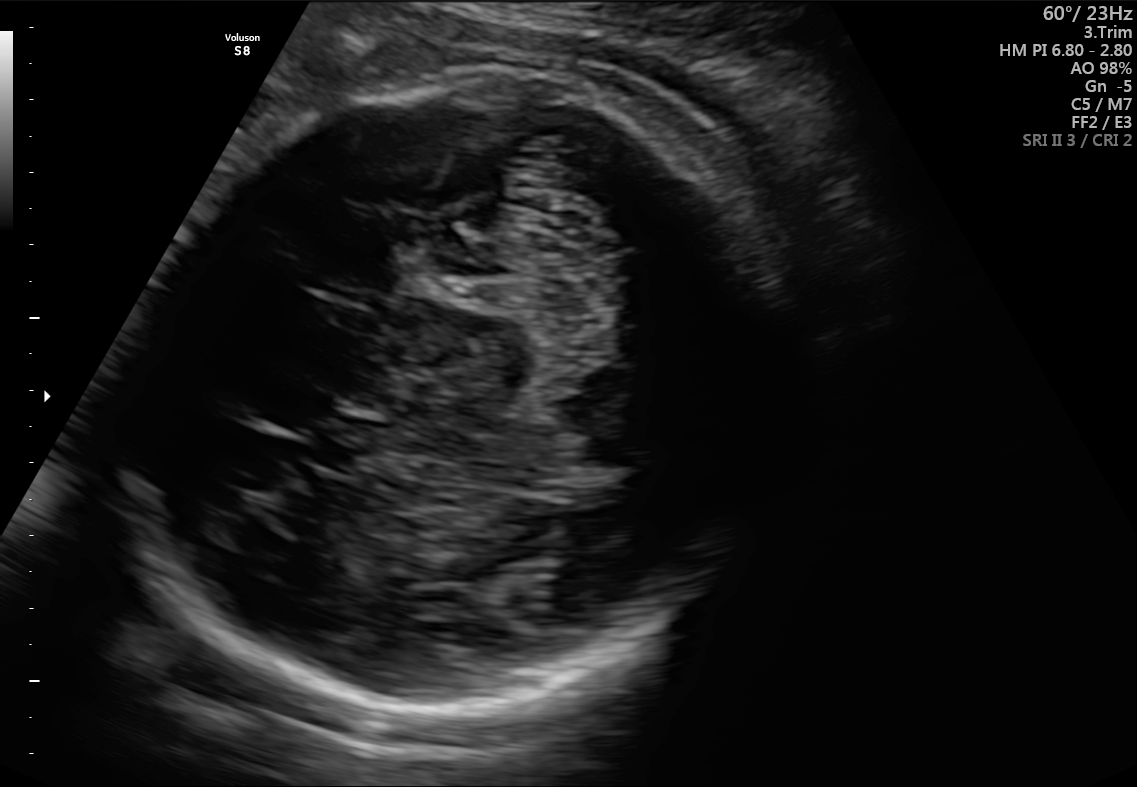
In this fetal brain, trans-cerebellum plane, give bounding boxes for the head outline, cavum septum pellucidum (CSP), and lateral ventricle (LV), where visible.

Head: [138,73,758,707]